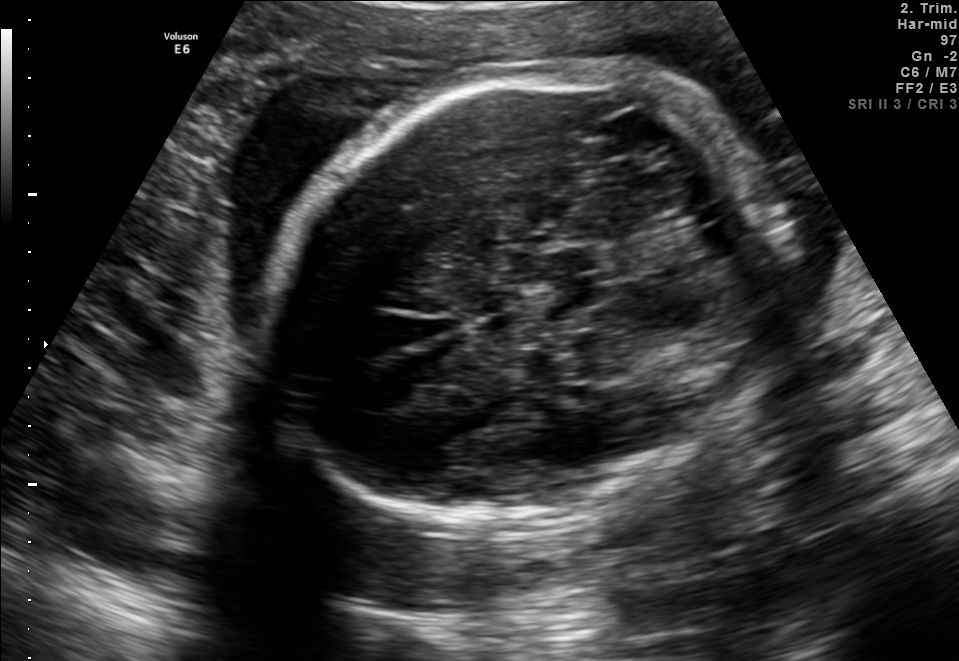
Identify the standard plane in this ultrasound image: fetal abdomen, fetal brain, fetal femur, fetal thorax, maternal cervix, or other. If it's fetal brain and one of the three standard brain planes (trans-thalamic, trans-cerebellum, trans-ventricular), name which.

Fetal brain (trans-cerebellum plane)